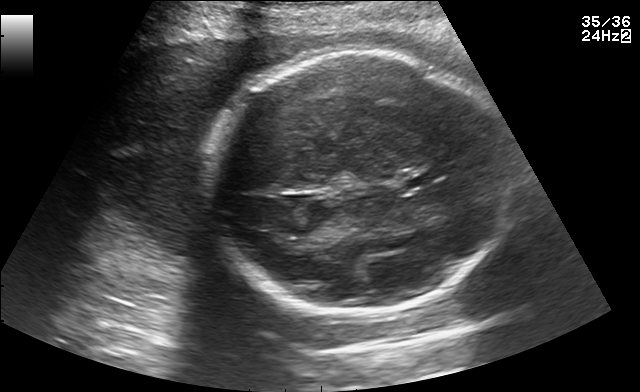
Fetal brain, trans-thalamic plane. Locate the cavum septum pellucidum.

CSP: [404,167,442,191]